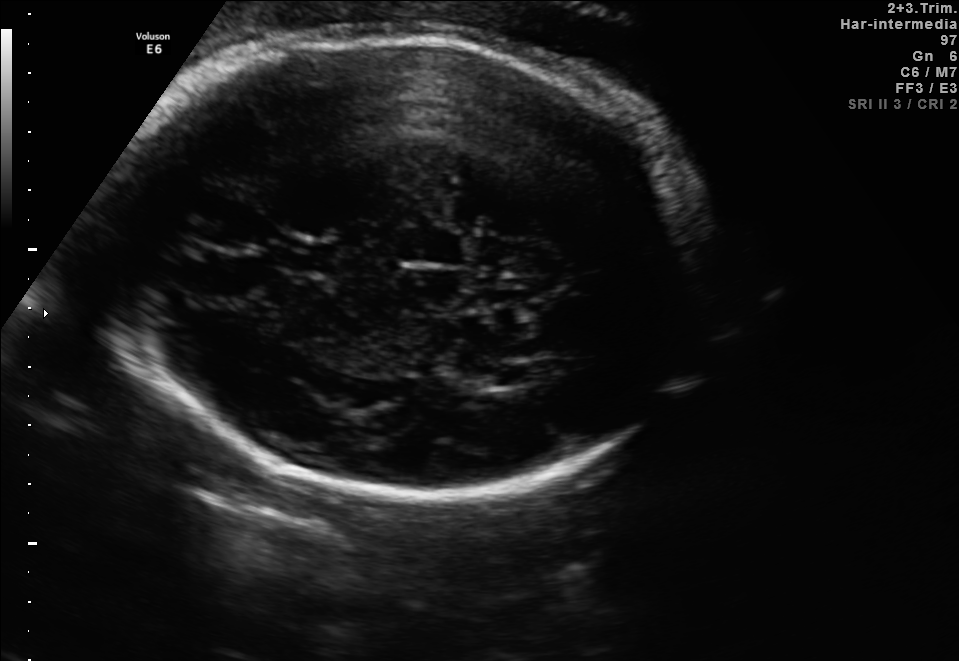
In this fetal brain, trans-ventricular plane, give the bounding box of the lateral ventricle.

[493,362,529,388]